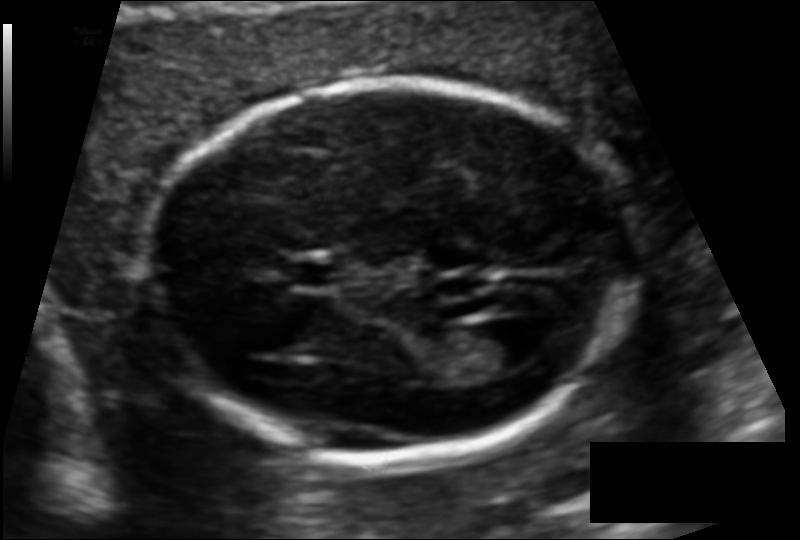
From this fetal ultrasound, estimate the head circumference (image width 88.0 mm).

Head circumference: 155.3 mm.